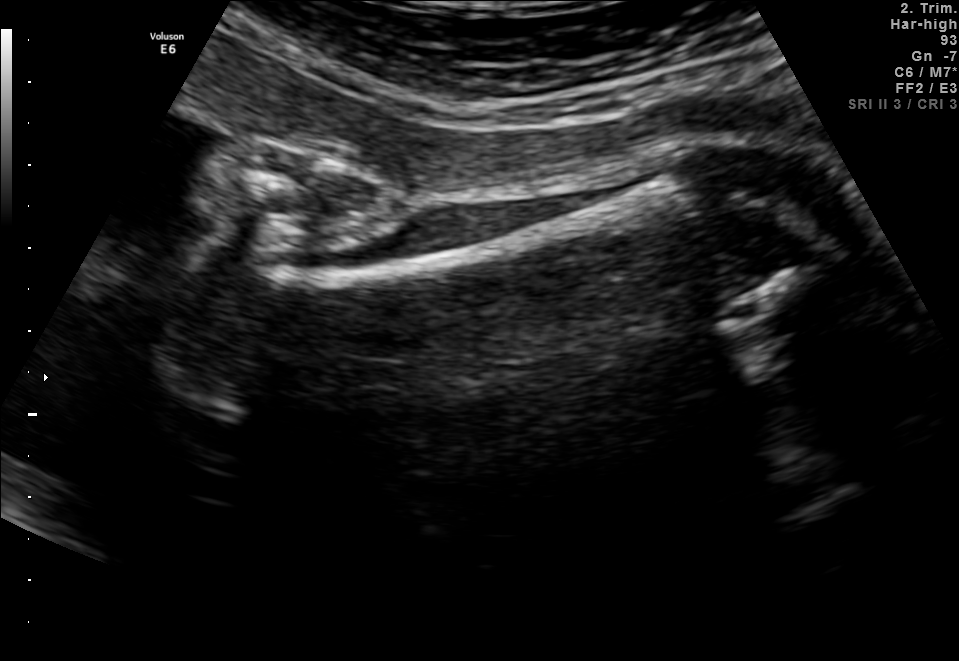
Classify this ultrasound image as one of these — fetal abdomen, fetal brain, fetal femur, fetal thorax, maternal cervix, or other. If it's fetal brain and one of the three standard brain planes (trans-thalamic, trans-cerebellum, trans-ventricular), name which.

Fetal femur